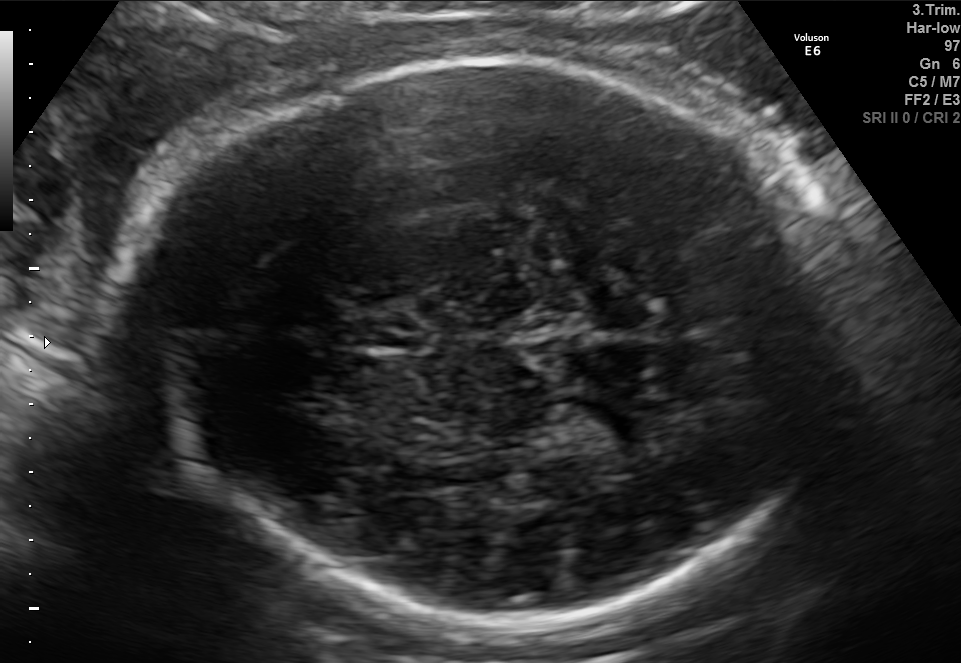
In this fetal brain, trans-thalamic plane, give bounding boxes for the head outline, cavum septum pellucidum (CSP), and lateral ventricle (LV), where visible.

Head: [123,57,844,620]